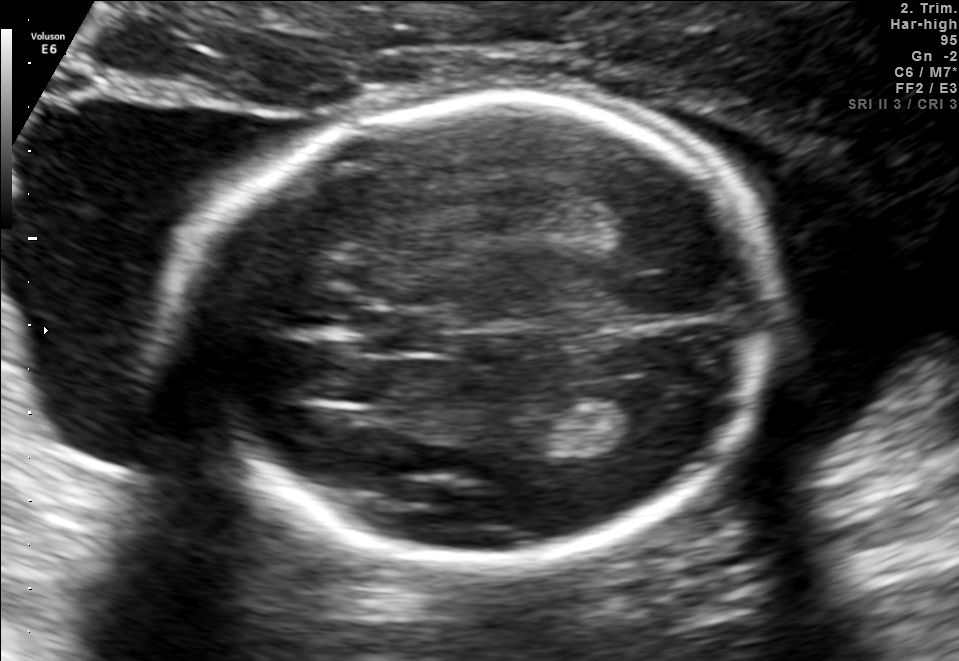
In this fetal brain, trans-thalamic plane, give the bounding box of the cavum septum pellucidum.

[360,313,443,352]